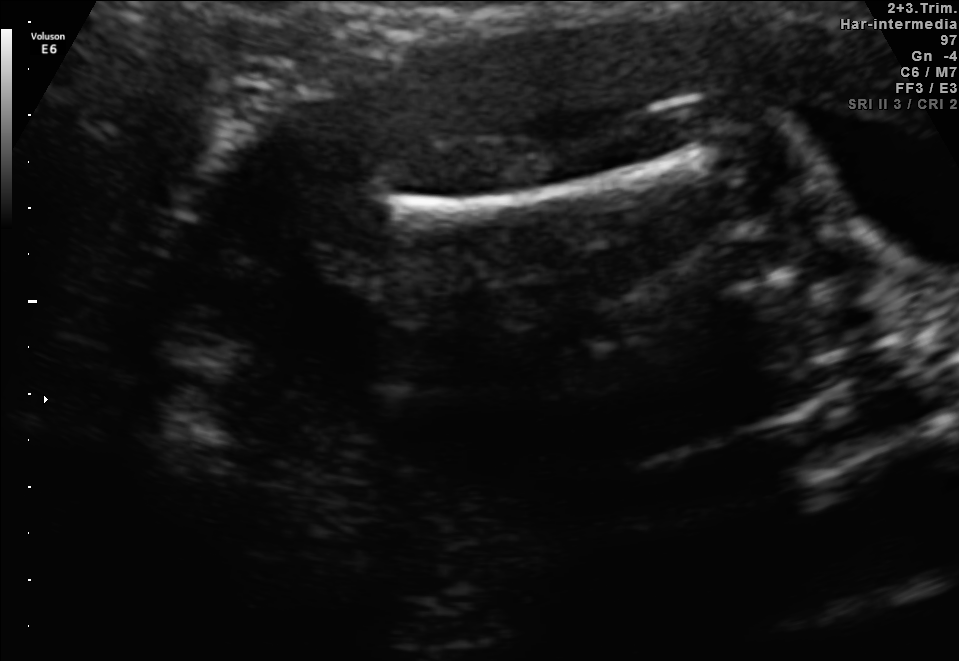
Which standard ultrasound plane is shown: fetal abdomen, fetal brain, fetal femur, fetal thorax, maternal cervix, or other? If it's fetal brain and one of the three standard brain planes (trans-thalamic, trans-cerebellum, trans-ventricular), name which.

Fetal femur